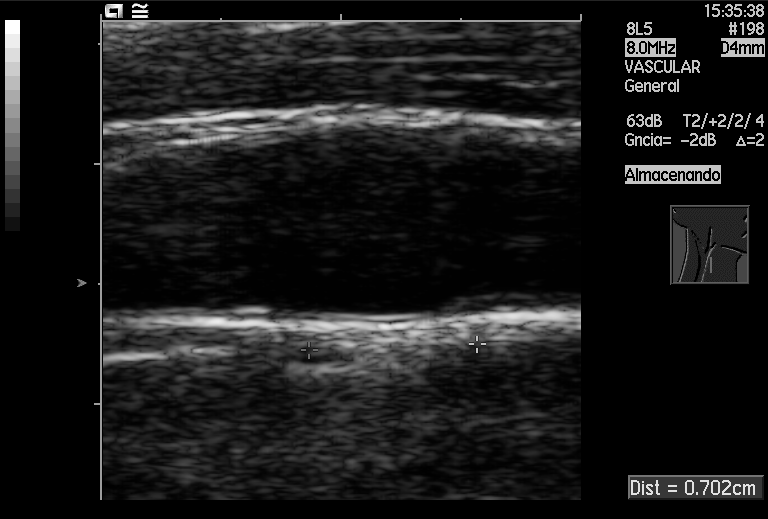
This is a 2D ultrasound frame. Does it show fetal abdomen, fetal brain, fetal femur, fetal thorax, maternal cervix, or other? If it's fetal brain and one of the three standard brain planes (trans-thalamic, trans-cerebellum, trans-ventricular), name which.

Other